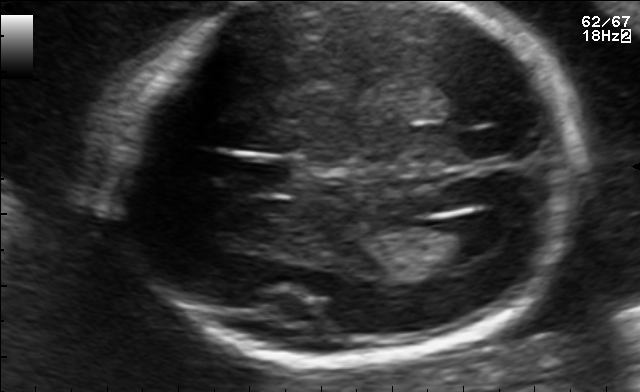
Fetal brain, trans-ventricular plane. Where is the lateral ventricle?

Lateral ventricle bounding box: [442,206,515,260]